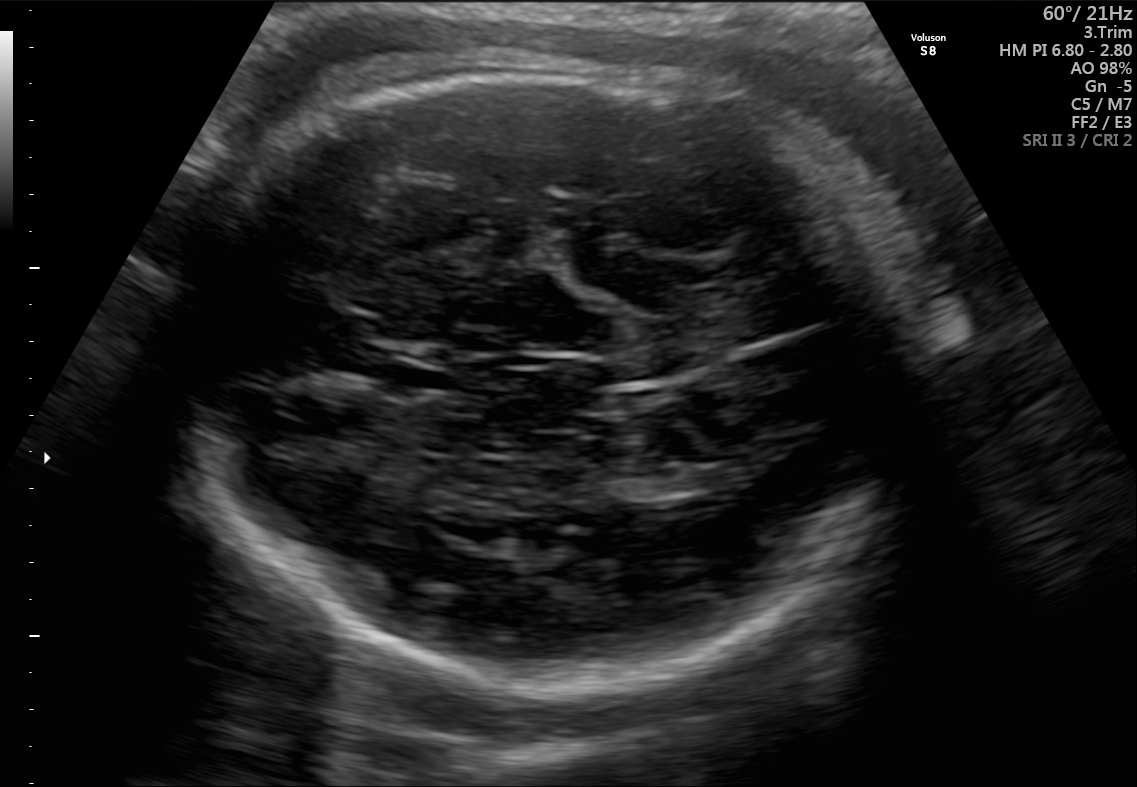
In this fetal brain, trans-thalamic plane, give the bounding box of the lateral ventricle.

[687,456,753,493]